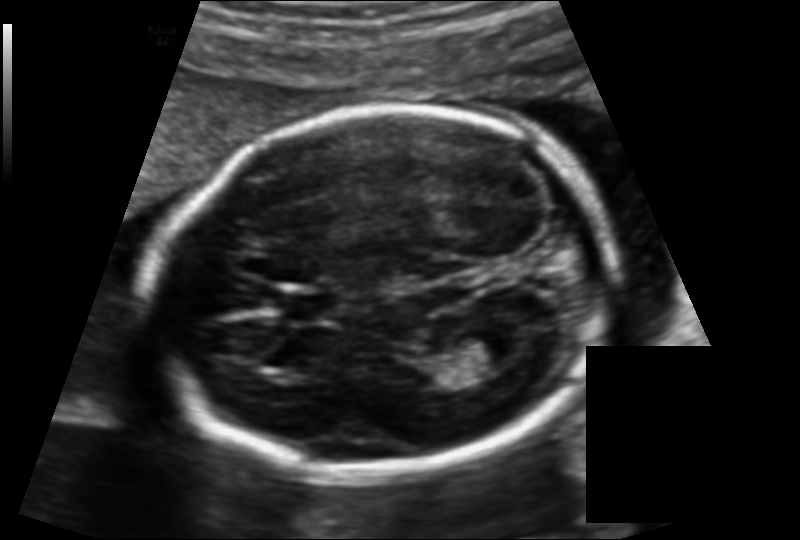
Fetal head ultrasound. Image width: 104.7 mm. Locate the fetal head and, if visible, the cavum septum pellucidum (CSP) and lateral ventricle (LV). Give bounding boxes as [x1,y1,x2,y2].

Head: [153,105,615,475]
CSP: [280,291,334,325]
Lateral ventricle: [450,315,530,382]